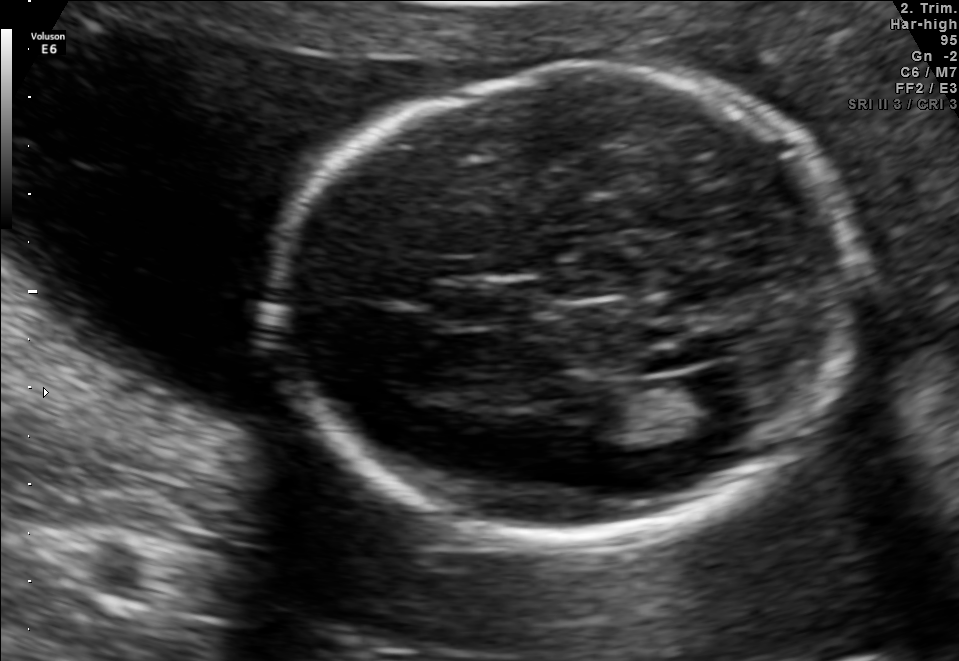
Fetal brain, trans-ventricular plane. Where is the lateral ventricle?

Lateral ventricle bounding box: [672,361,764,432]